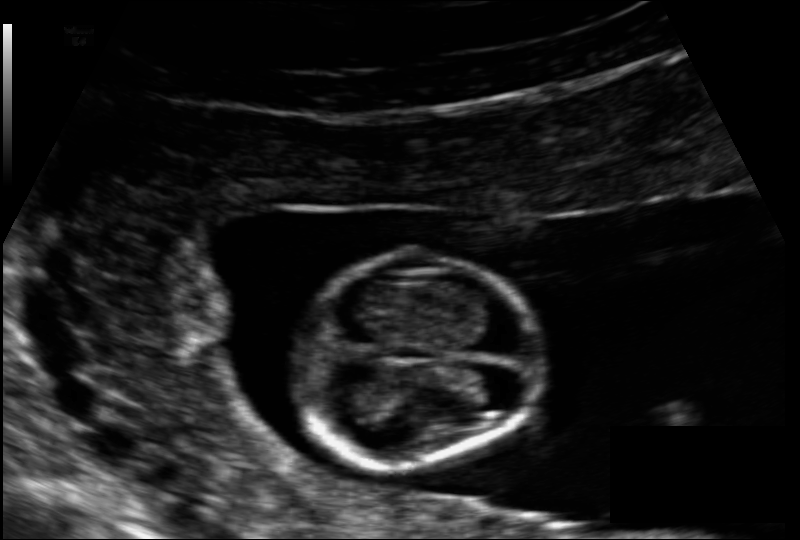
What is the fetal head circumference? Image width is 73.0 mm.

69.0 mm